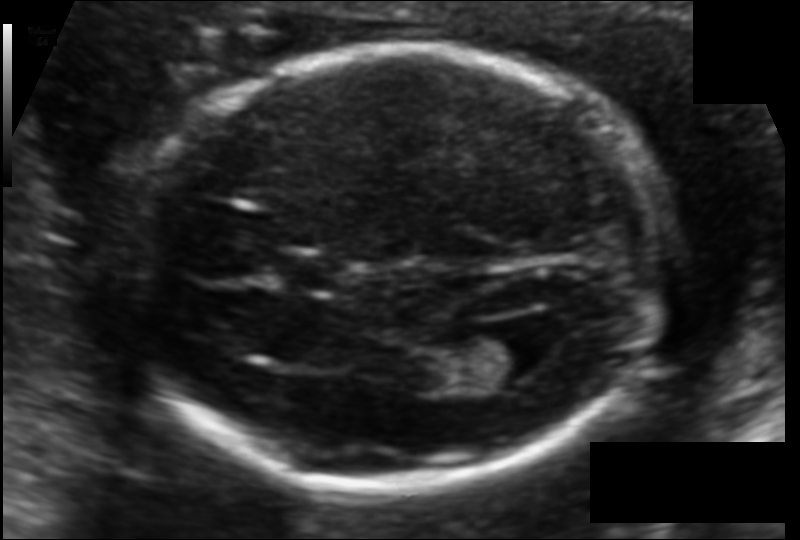
In this fetal head ultrasound, give the bounding box of the cavum septum pellucidum. Image width: 86.5 mm.

[276,253,341,292]